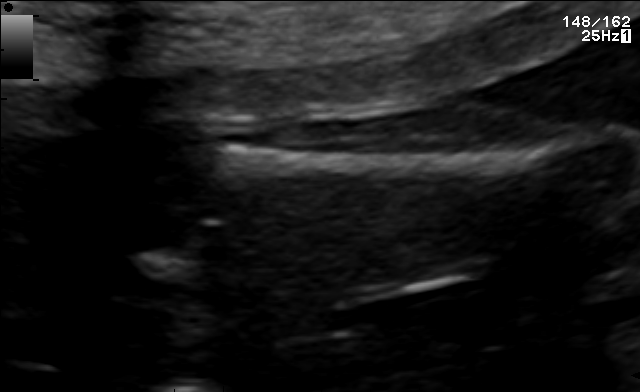
Classify this ultrasound image as one of these — fetal abdomen, fetal brain, fetal femur, fetal thorax, maternal cervix, or other. If it's fetal brain and one of the three standard brain planes (trans-thalamic, trans-cerebellum, trans-ventricular), name which.

Fetal femur